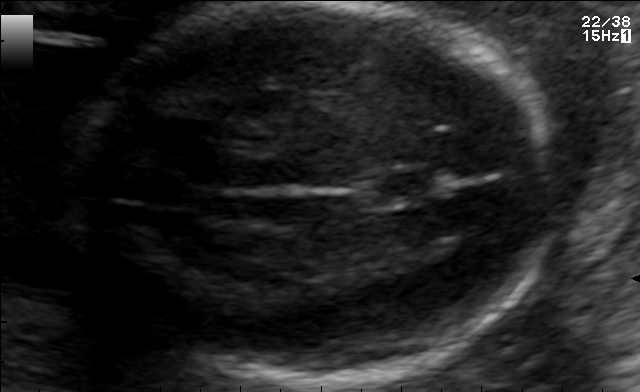
In this fetal brain, trans-thalamic plane, give the bounding box of the cavum septum pellucidum.

[365,166,442,206]